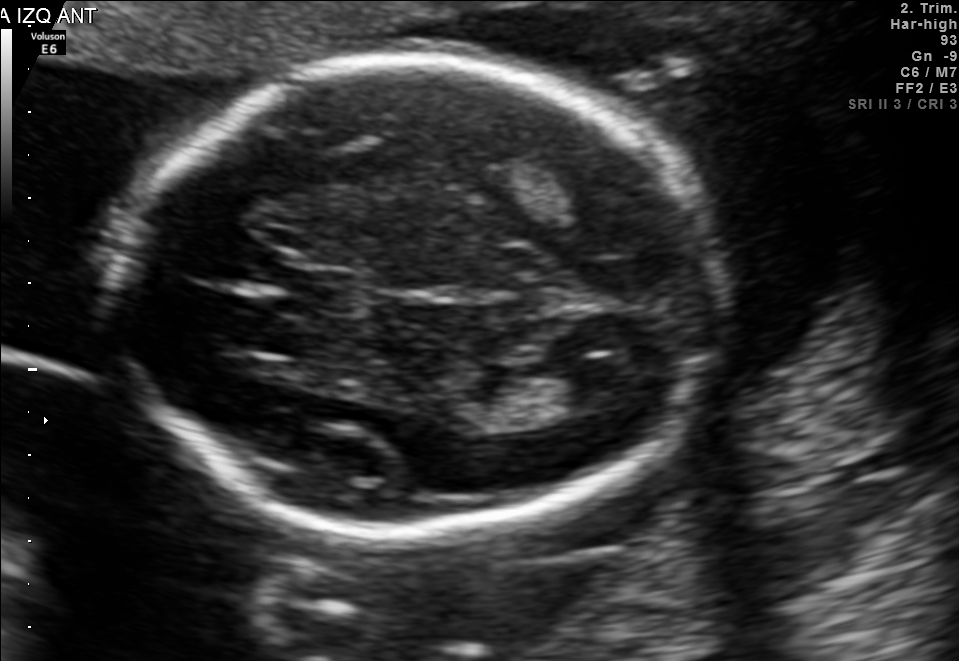
Fetal brain, trans-thalamic plane. Locate the fetal head.

Head: [110,61,711,528]